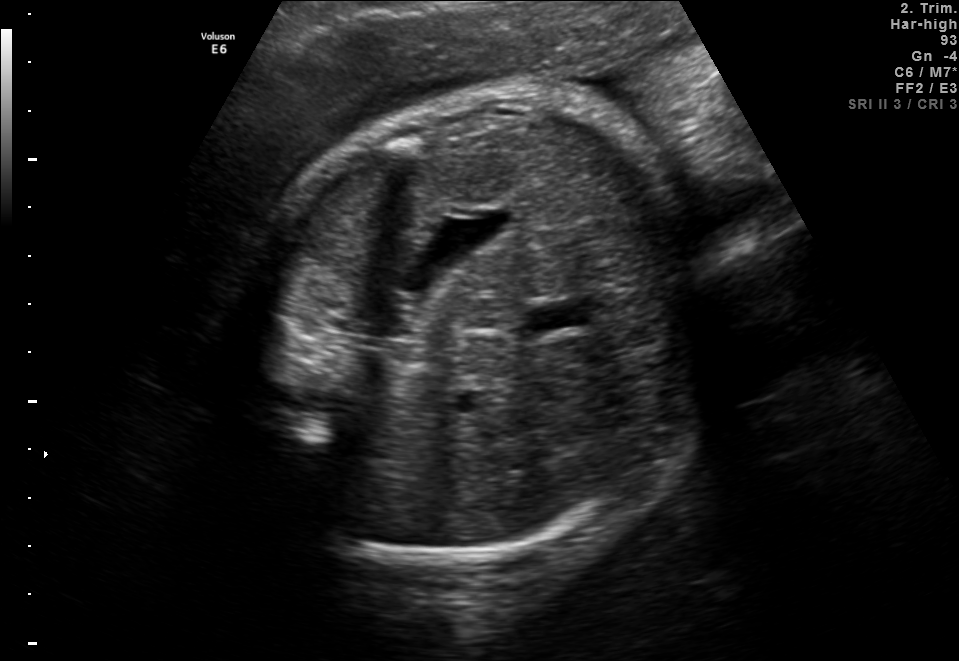
Classify this ultrasound image as one of these — fetal abdomen, fetal brain, fetal femur, fetal thorax, maternal cervix, or other. If it's fetal brain and one of the three standard brain planes (trans-thalamic, trans-cerebellum, trans-ventricular), name which.

Fetal abdomen